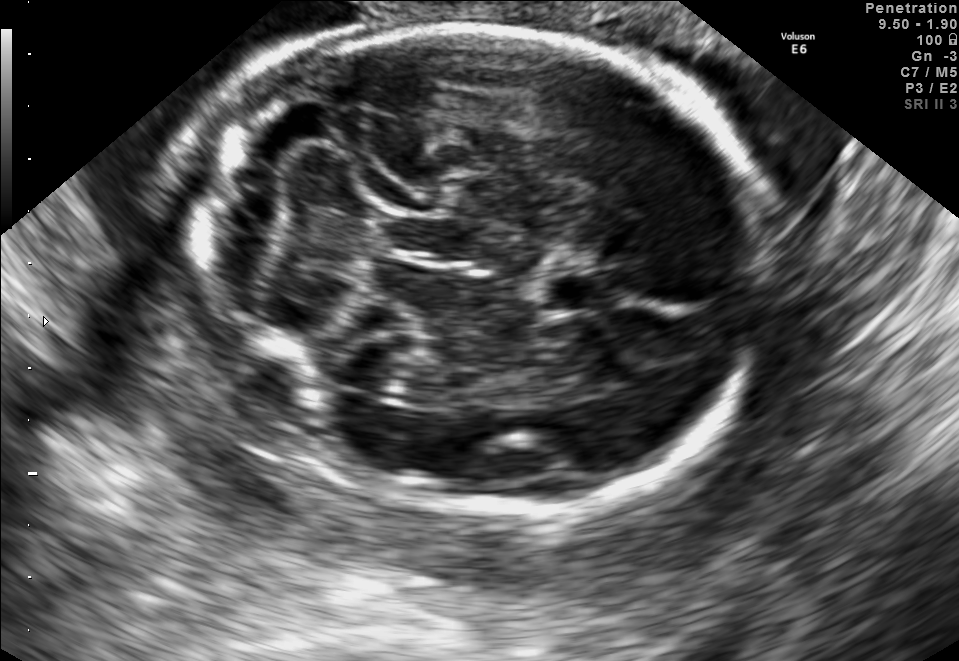
Fetal brain, trans-cerebellum plane. Where is the fetal head?

Head bounding box: [189,29,768,514]